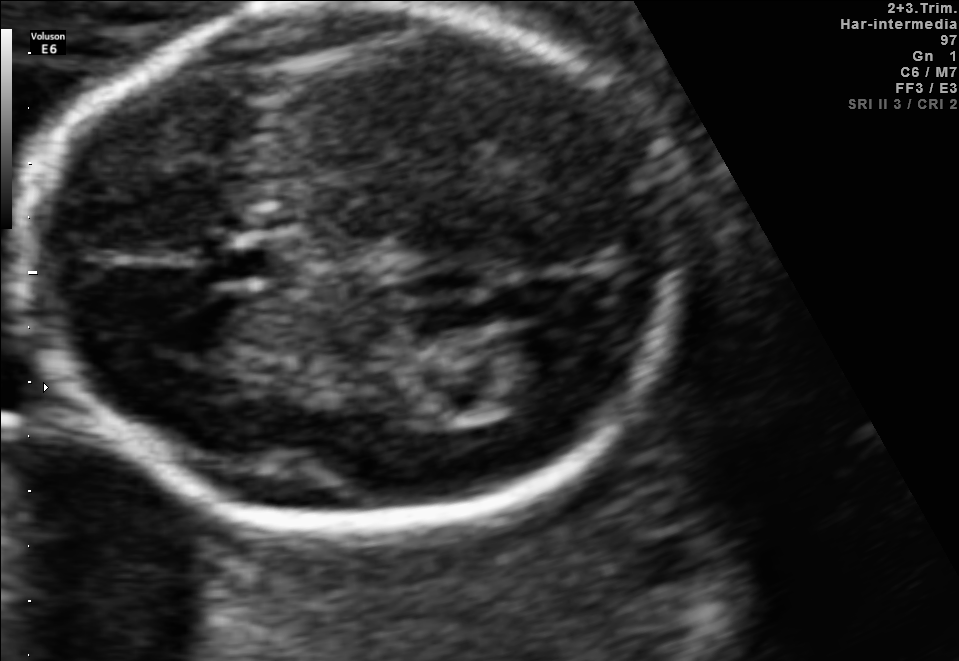
In this fetal brain, trans-thalamic plane, give the bounding box of the lateral ventricle.

[475,326,581,410]